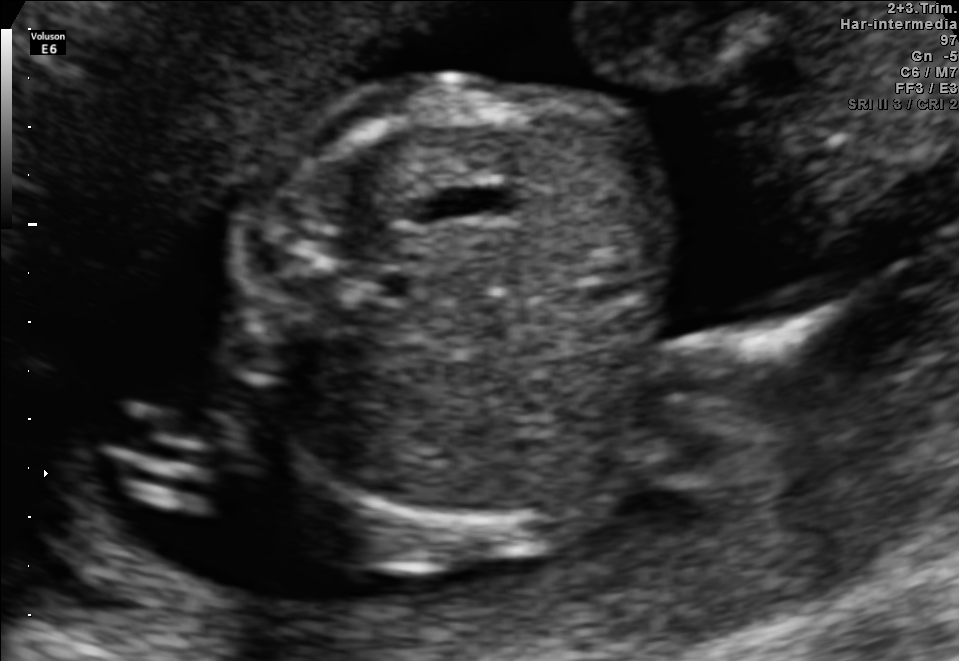
Which standard ultrasound plane is shown: fetal abdomen, fetal brain, fetal femur, fetal thorax, maternal cervix, or other? If it's fetal brain and one of the three standard brain planes (trans-thalamic, trans-cerebellum, trans-ventricular), name which.

Fetal abdomen